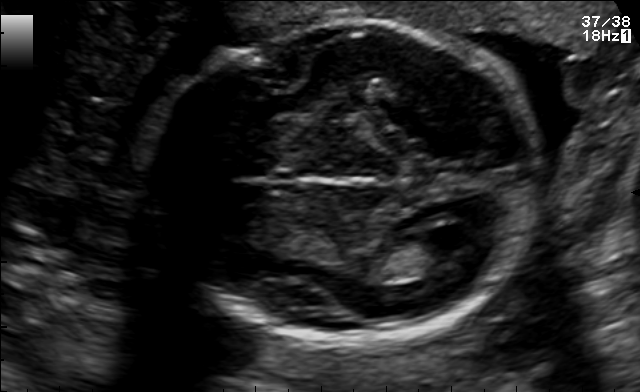
Fetal brain, trans-ventricular plane. Locate the lateral ventricle.

Lateral ventricle: [422,215,491,257]